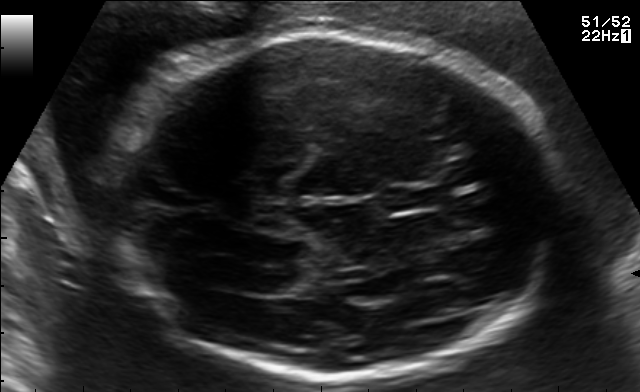
Fetal brain, trans-ventricular plane. Locate the cavum septum pellucidum.

CSP: [384,186,437,214]